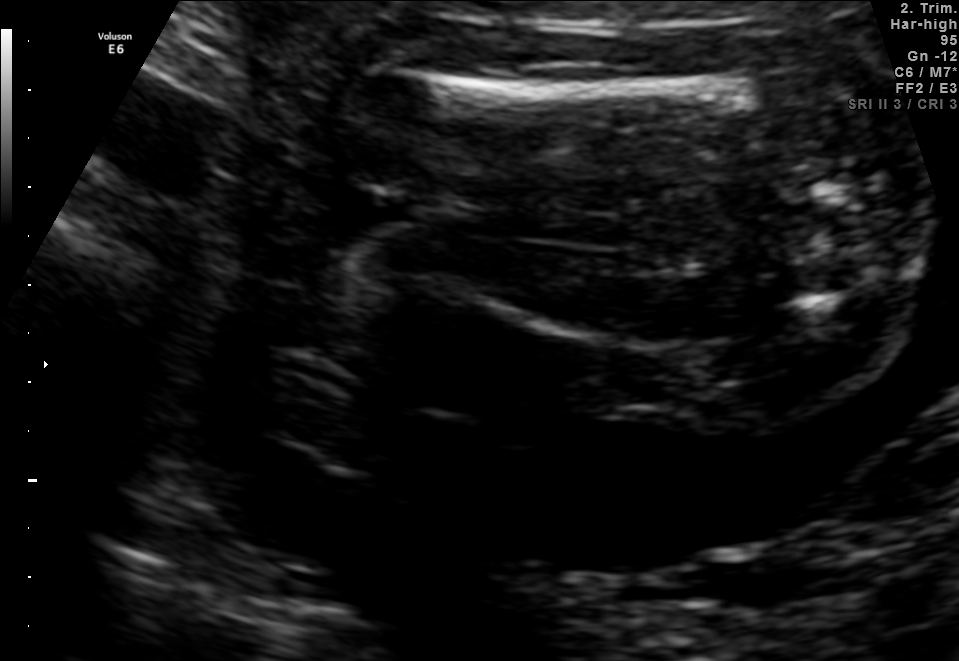
Which standard ultrasound plane is shown: fetal abdomen, fetal brain, fetal femur, fetal thorax, maternal cervix, or other? If it's fetal brain and one of the three standard brain planes (trans-thalamic, trans-cerebellum, trans-ventricular), name which.

Fetal femur